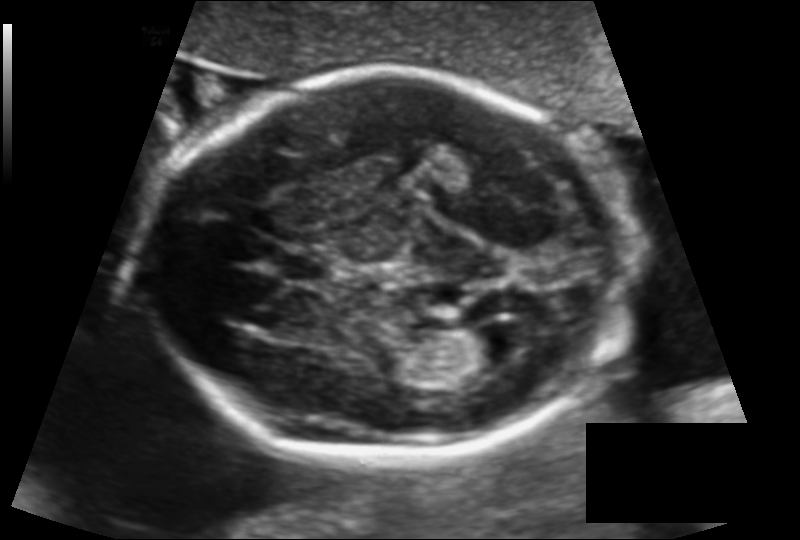
Fetal head ultrasound. Image width: 103.5 mm. Where is the lateral ventricle?

Lateral ventricle bounding box: [454,317,531,375]